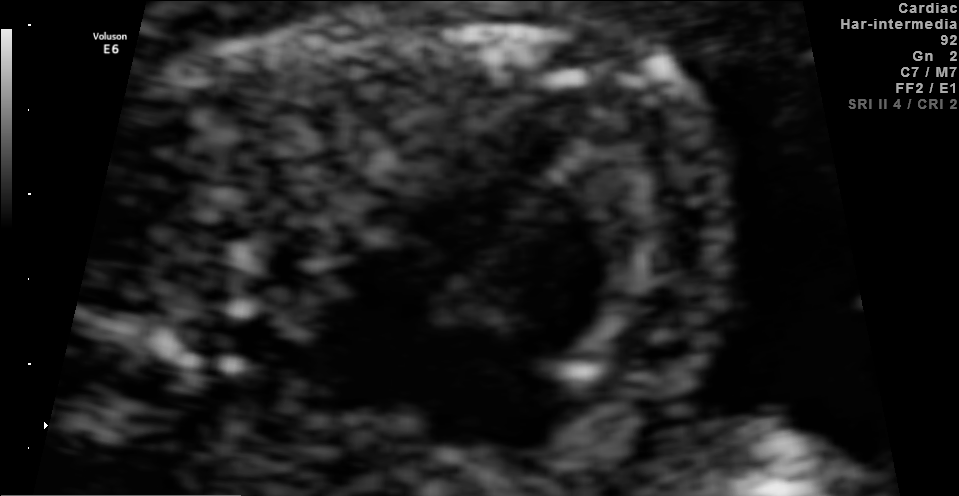
This is a 2D ultrasound frame. Does it show fetal abdomen, fetal brain, fetal femur, fetal thorax, maternal cervix, or other? If it's fetal brain and one of the three standard brain planes (trans-thalamic, trans-cerebellum, trans-ventricular), name which.

Fetal thorax